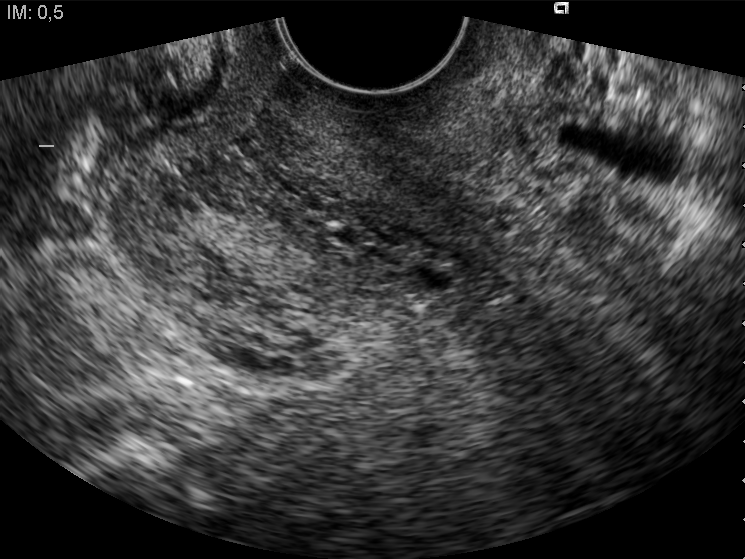
This is a 2D ultrasound frame. Does it show fetal abdomen, fetal brain, fetal femur, fetal thorax, maternal cervix, or other? If it's fetal brain and one of the three standard brain planes (trans-thalamic, trans-cerebellum, trans-ventricular), name which.

Maternal cervix